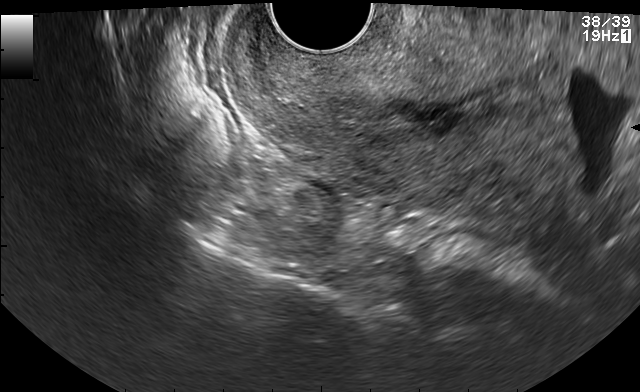
This is a 2D ultrasound frame. Does it show fetal abdomen, fetal brain, fetal femur, fetal thorax, maternal cervix, or other? If it's fetal brain and one of the three standard brain planes (trans-thalamic, trans-cerebellum, trans-ventricular), name which.

Maternal cervix